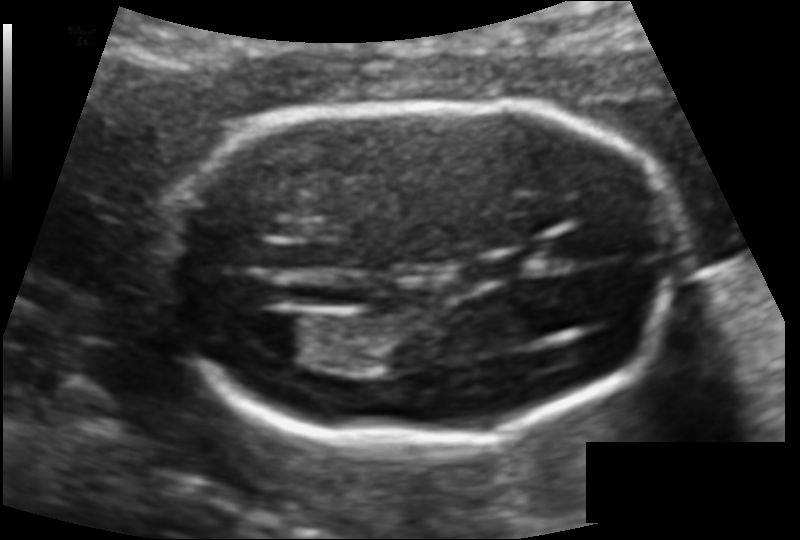
What is the fetal head circumference? Image width is 87.1 mm.

155.3 mm